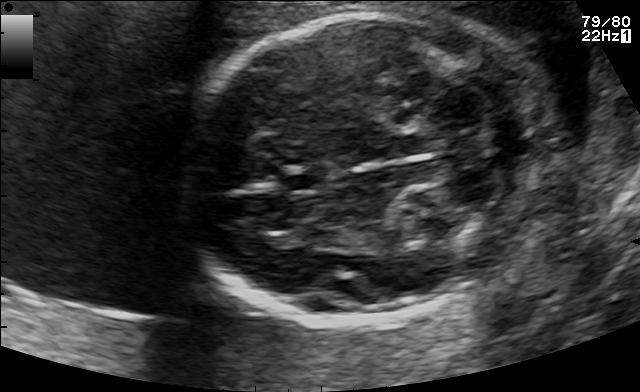
Fetal brain, trans-cerebellum plane. Locate the cavum septum pellucidum.

CSP: [277,165,332,196]